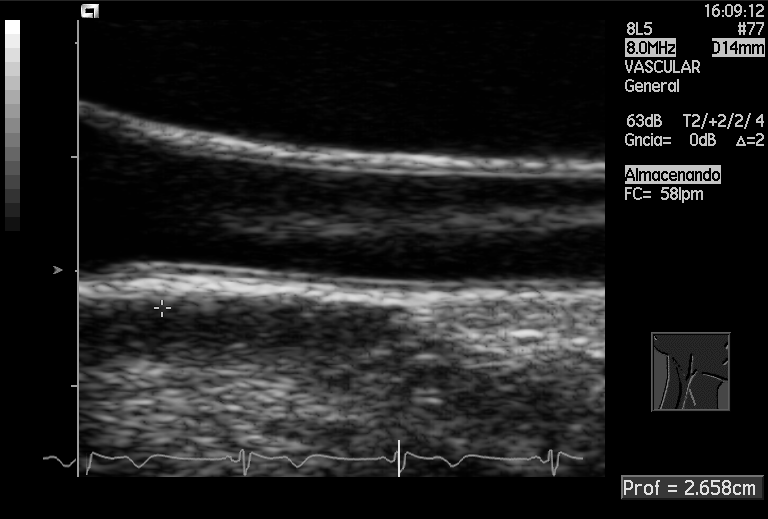
Identify the standard plane in this ultrasound image: fetal abdomen, fetal brain, fetal femur, fetal thorax, maternal cervix, or other. If it's fetal brain and one of the three standard brain planes (trans-thalamic, trans-cerebellum, trans-ventricular), name which.

Other